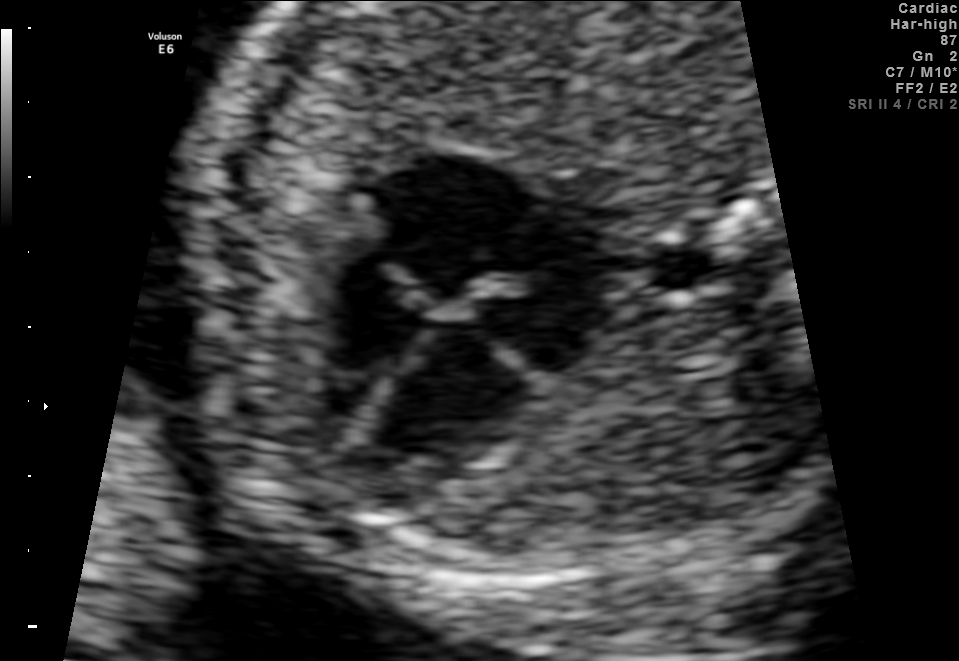
Which standard ultrasound plane is shown: fetal abdomen, fetal brain, fetal femur, fetal thorax, maternal cervix, or other? If it's fetal brain and one of the three standard brain planes (trans-thalamic, trans-cerebellum, trans-ventricular), name which.

Fetal thorax